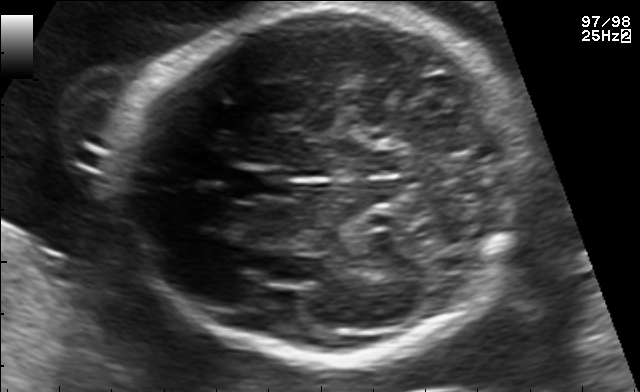
Fetal brain, trans-thalamic plane. Where is the fetal head?

Head bounding box: [121,7,527,359]